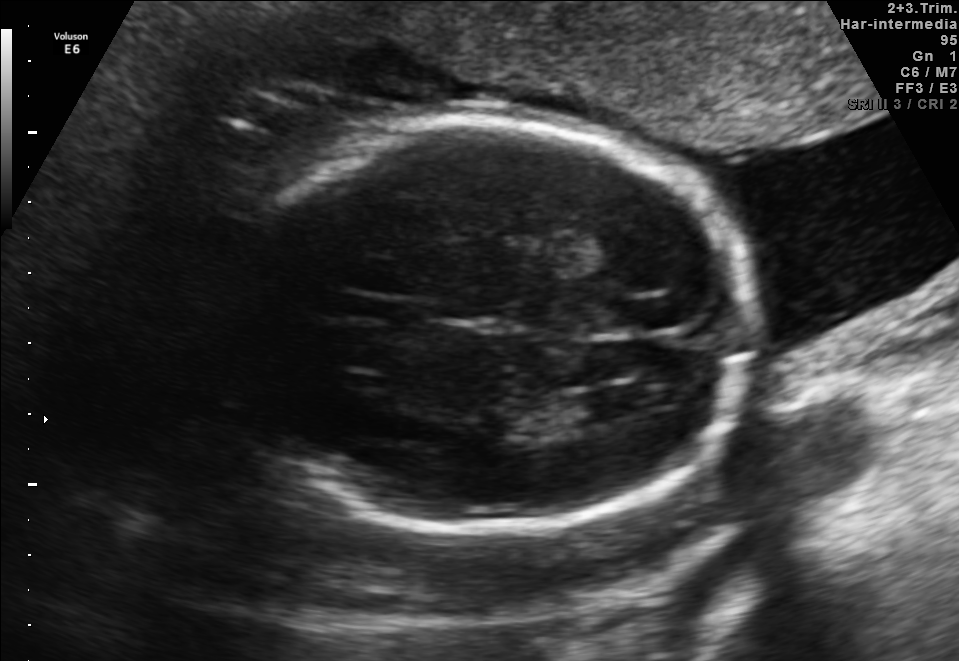
In this fetal brain, trans-ventricular plane, give the bounding box of the lateral ventricle.

[565,389,627,427]